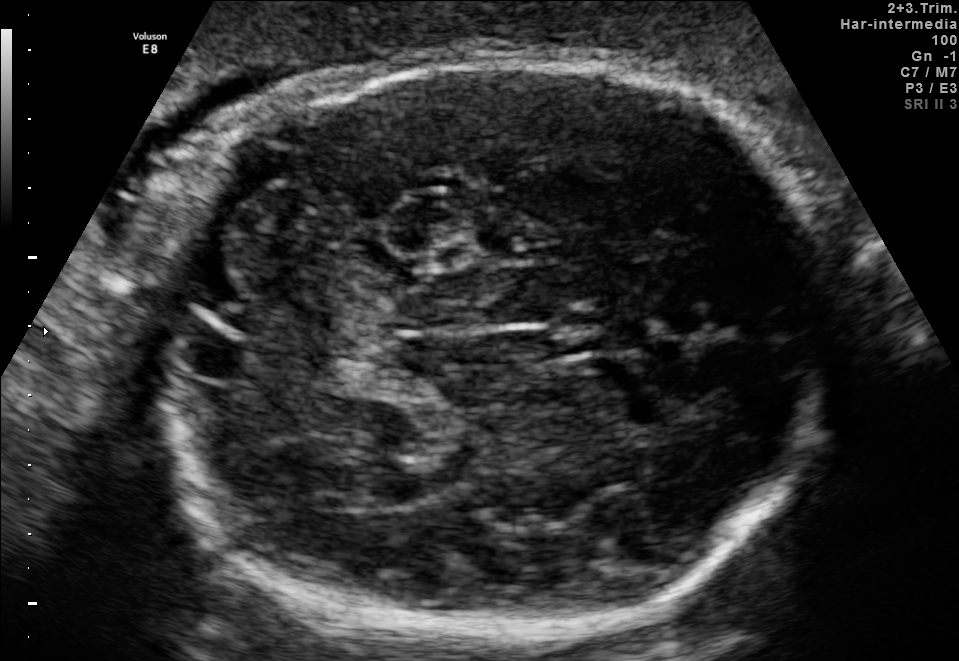
Fetal brain, trans-cerebellum plane. Locate the fetal head and, if visible, the cavum septum pellucidum (CSP) and lateral ventricle (LV). Give bounding boxes as [x1,y1,x2,y2].

Head: [155,57,834,638]
CSP: [572,304,651,356]